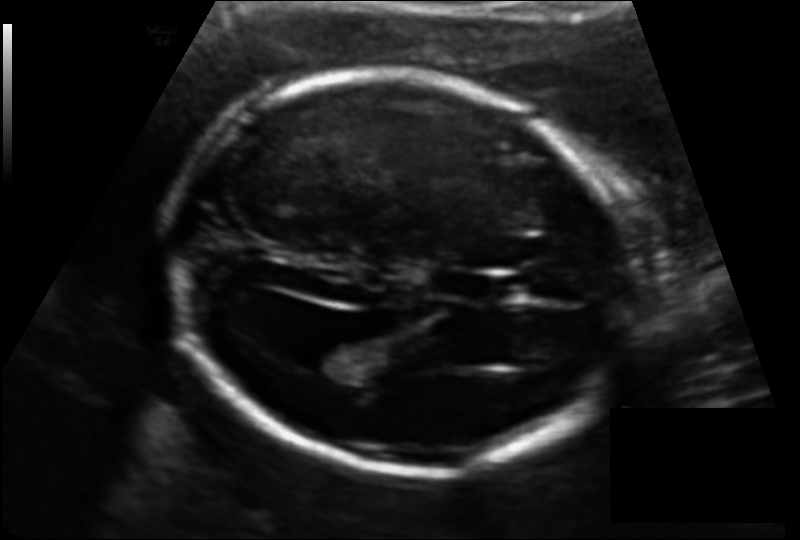
Fetal head ultrasound. Image width: 104.7 mm. Locate the cavum septum pellucidum.

CSP: [436,267,508,304]